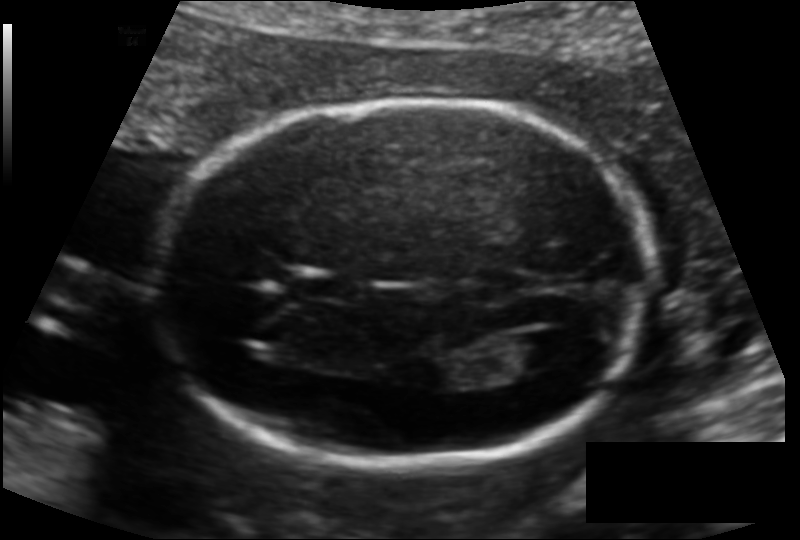
Fetal head ultrasound. Image width: 102.6 mm. Locate the fetal head and, if visible, the cavum septum pellucidum (CSP) and lateral ventricle (LV). Give bounding boxes as [x1,y1,x2,y2].

Head: [155,99,650,466]
CSP: [296,271,360,301]
Lateral ventricle: [500,326,576,374]